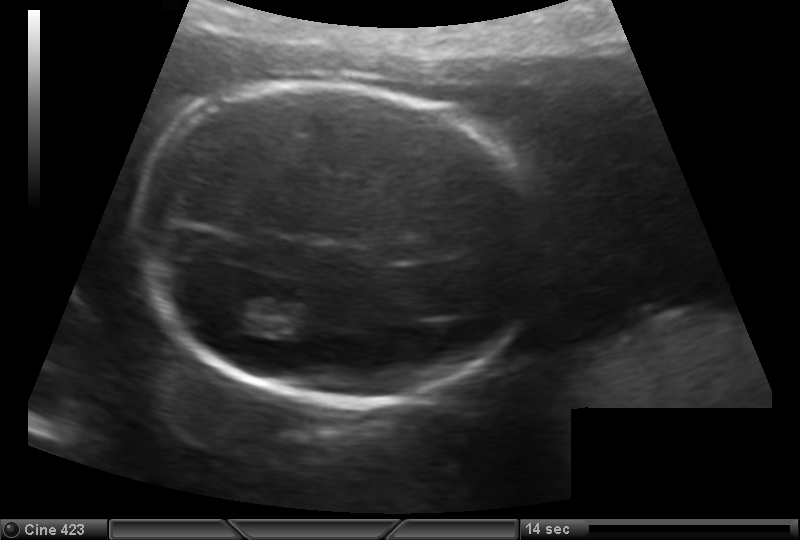
Fetal head ultrasound. Image width: 117.9 mm. Locate the fetal head and, if visible, the cavum septum pellucidum (CSP) and lateral ventricle (LV). Give bounding boxes as [x1,y1,x2,y2].

Head: [128,82,535,403]
Lateral ventricle: [216,290,274,334]